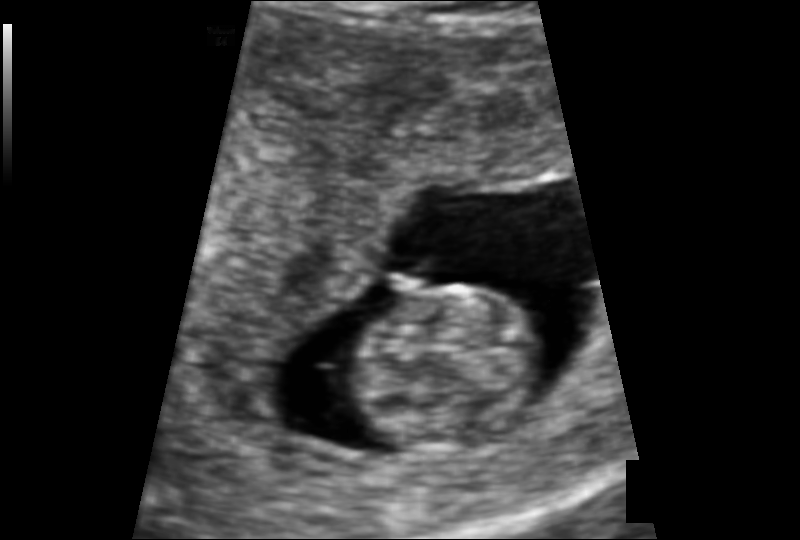
Estimate the fetal head circumference from this 2D ultrasound.

Head circumference: 62.8 mm (image width 87.5 mm).